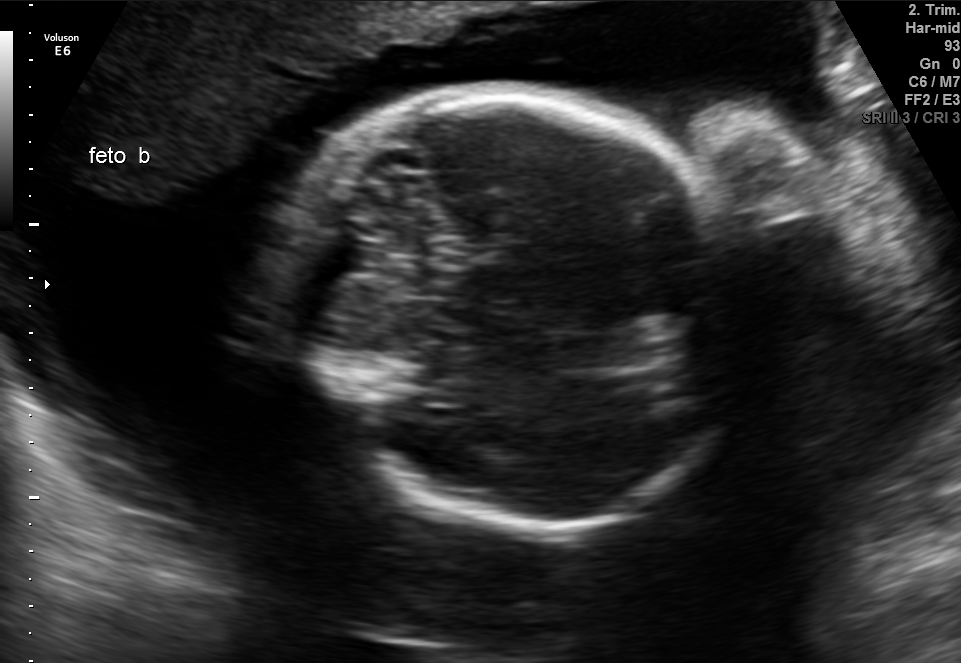
In this fetal brain, trans-cerebellum plane, give the bounding box of the fetal head.

[286,88,750,527]